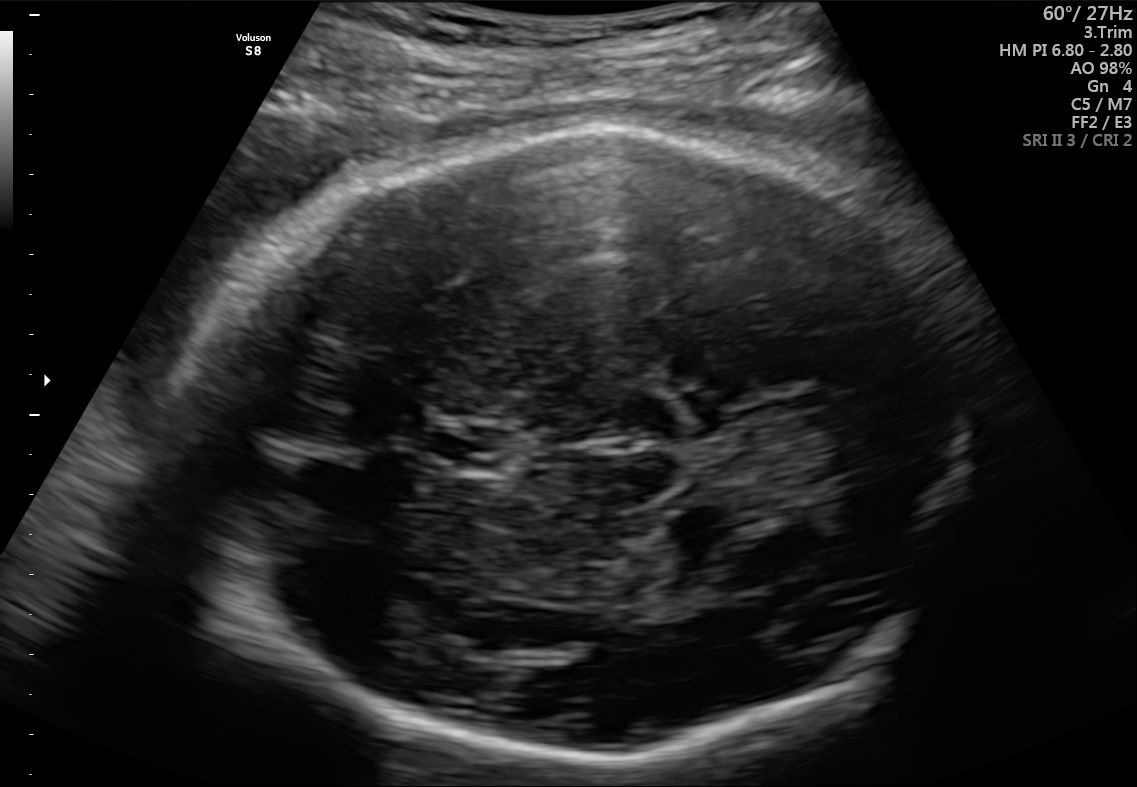
In this fetal brain, trans-thalamic plane, give bounding boxes for the head outline, cavum septum pellucidum (CSP), and lateral ventricle (LV), where visible.

Head: [192,126,971,768]
CSP: [425,422,511,474]